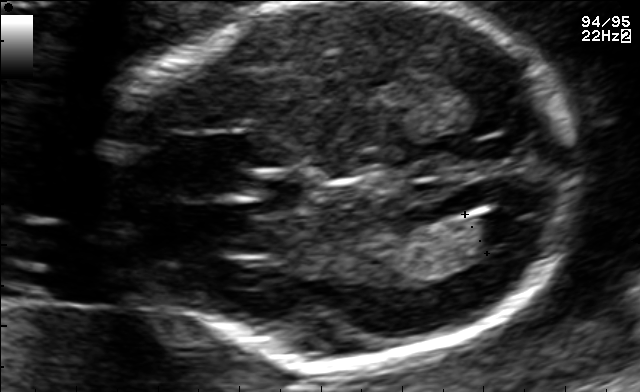
Fetal brain, trans-ventricular plane. Give [x1,y1,x2,y2] bounding boxes for each visible structure among: fetal head, CSP, LV.

Head: [94,1,595,377]
CSP: [236,180,299,210]
Lateral ventricle: [465,200,538,252]